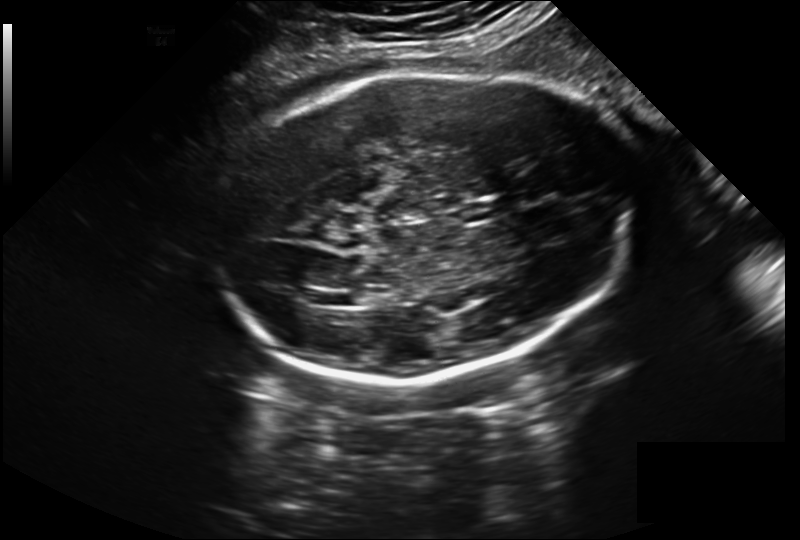
Estimate the fetal head circumference from this 2D ultrasound. Image width: 194.5 mm.

Head circumference: 289.2 mm.